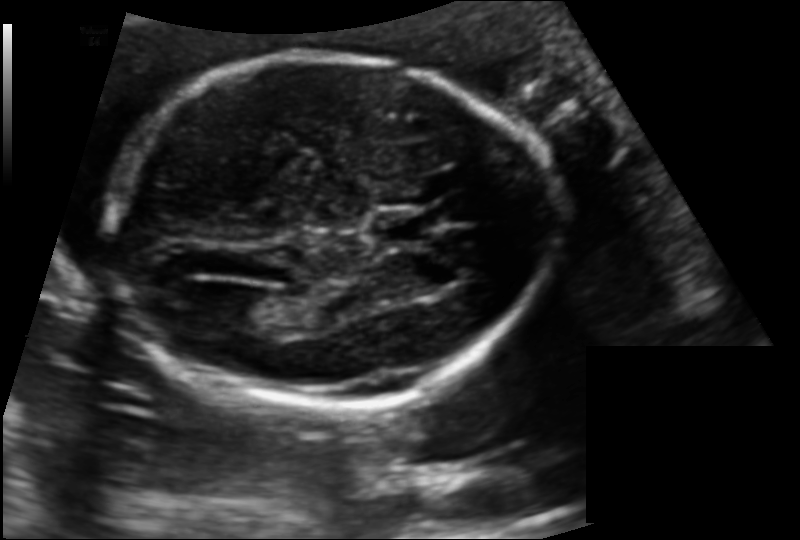
In this fetal head ultrasound, give bounding boxes for the head outline, cavum septum pellucidum (CSP), and lateral ventricle (LV), where visible. Image width: 105.8 mm.

Head: [106,56,551,404]
CSP: [376,211,431,243]
Lateral ventricle: [226,292,283,331]